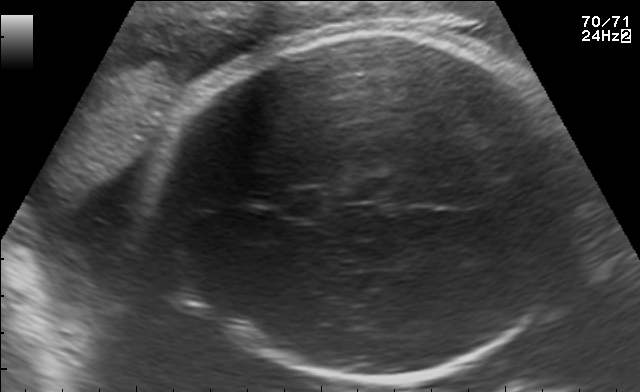
Fetal brain, trans-thalamic plane. Locate the fetal head and, if visible, the cavum septum pellucidum (CSP) and lateral ventricle (LV). Give bounding boxes as [x1,y1,x2,y2].

Head: [153,30,588,375]
CSP: [275,188,325,219]